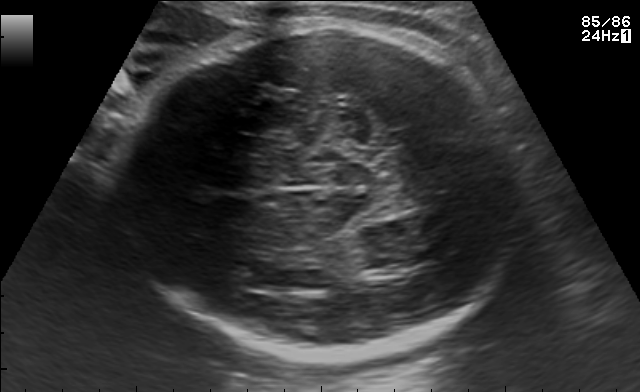
Fetal brain, trans-thalamic plane. Where is the fetal head?

Head bounding box: [114,26,529,358]